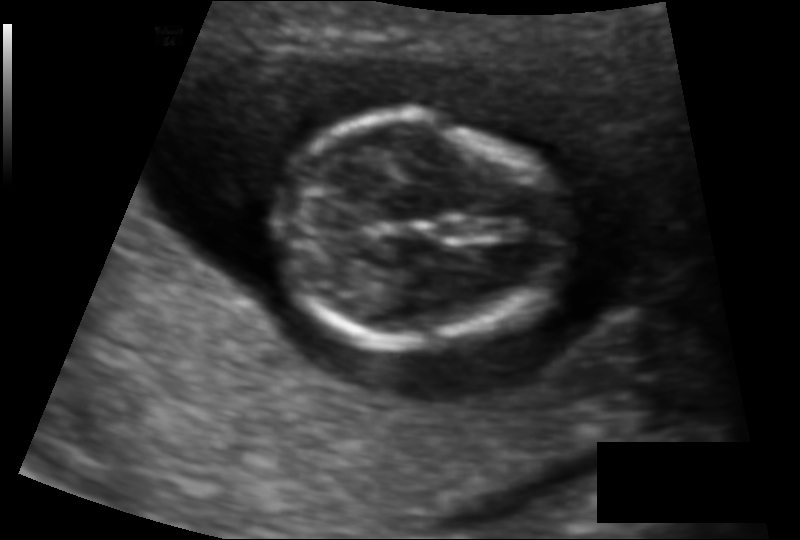
Fetal head ultrasound. Image width: 76.6 mm. Give [x1,y1,x2,y2] bounding boxes for each visible structure among: fetal head, CSP, LV.

Head: [275,119,563,344]